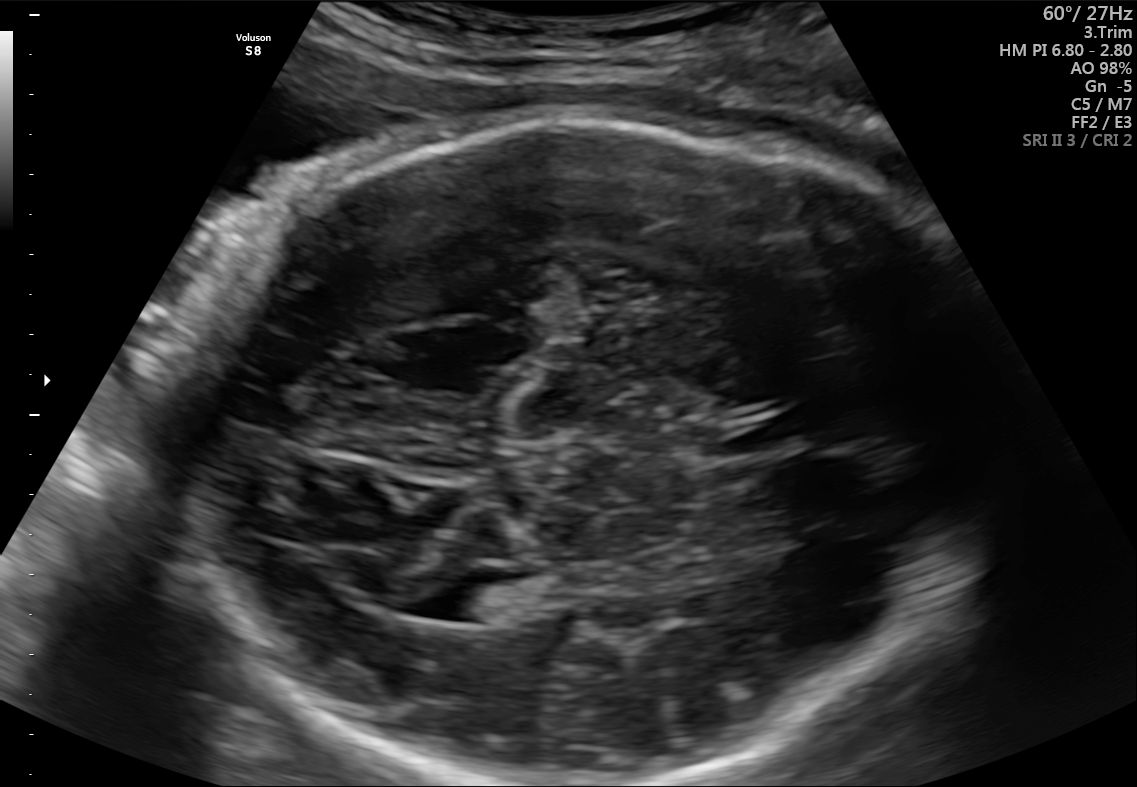
Fetal brain, trans-thalamic plane. Locate the fetal head and, if visible, the cavum septum pellucidum (CSP) and lateral ventricle (LV). Give bounding boxes as [x1,y1,x2,y2].

Head: [177,119,1010,785]
CSP: [710,410,801,461]
Lateral ventricle: [416,563,526,633]